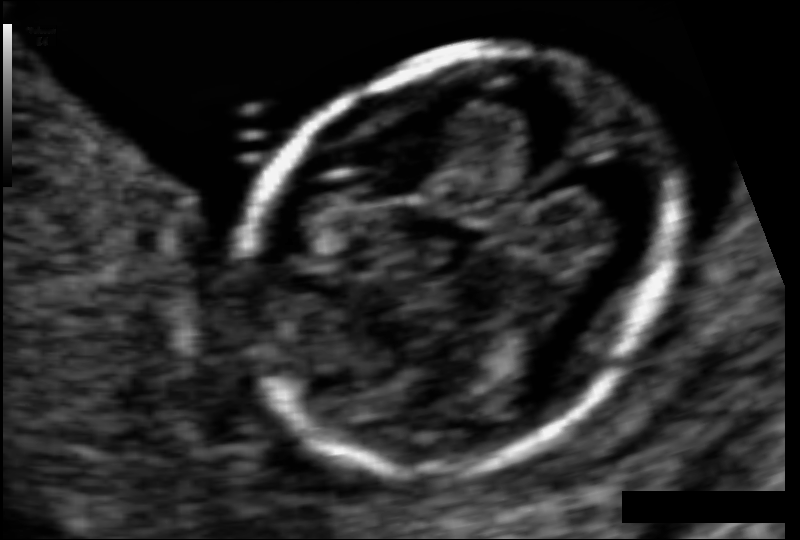
In this fetal head ultrasound, give the bounding box of the fetal head. Image width: 48.5 mm.

[240,47,672,469]